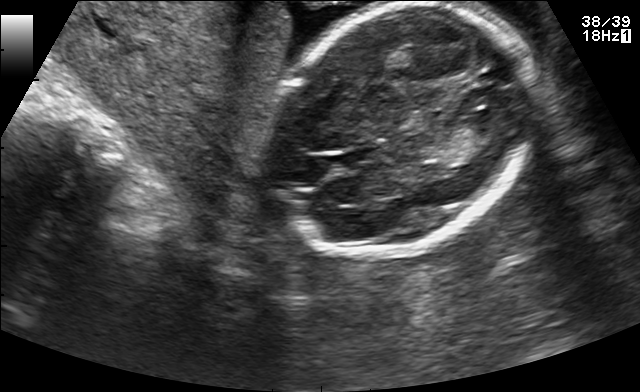
In this fetal brain, trans-thalamic plane, give bounding boxes for the head outline, cavum septum pellucidum (CSP), and lateral ventricle (LV), where visible.

Head: [272,4,532,255]